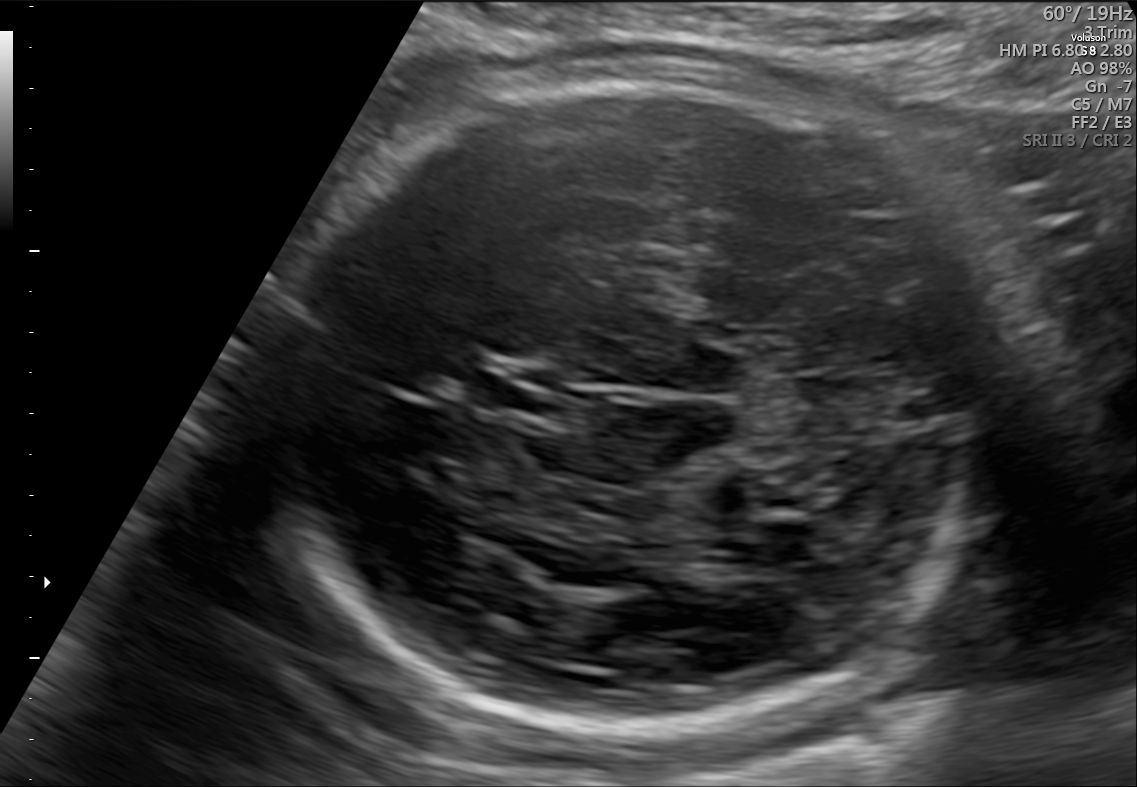
Fetal brain, trans-cerebellum plane. Locate the cavum septum pellucidum.

CSP: [459,366,552,422]